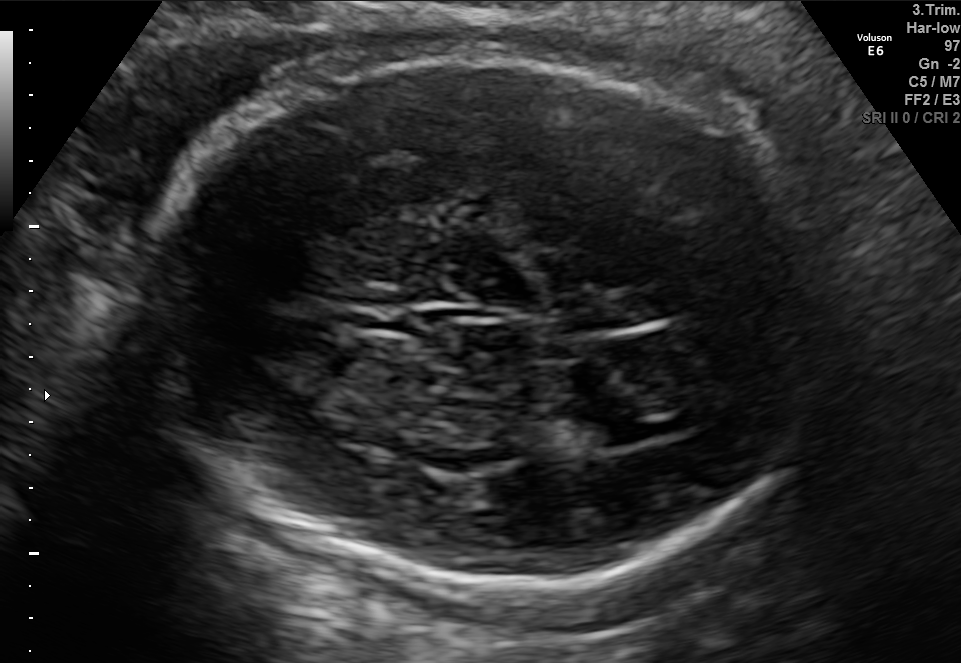
Fetal brain, trans-ventricular plane. Where is the fetal head?

Head bounding box: [141,51,838,590]